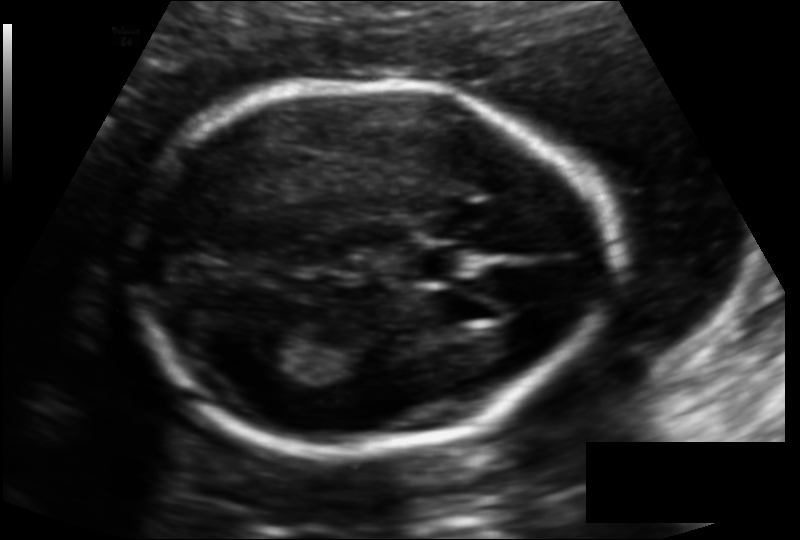
Fetal head ultrasound. Image width: 96.8 mm. Locate the lateral ventricle.

Lateral ventricle: [248,326,307,367]